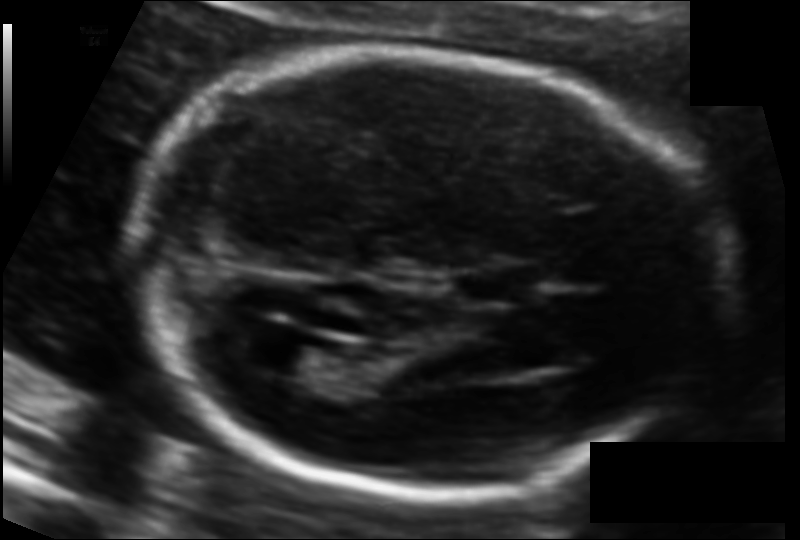
Fetal head ultrasound. Image width: 82.9 mm. Where is the fetal head?

Head bounding box: [131,53,704,500]